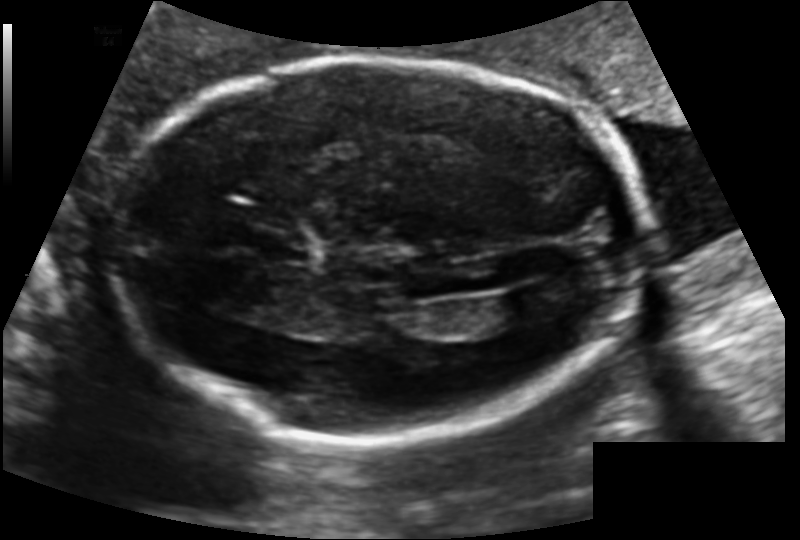
Fetal head ultrasound. Image width: 105.0 mm. Where is the cavum septum pellucidum?

CSP bounding box: [248,226,311,266]